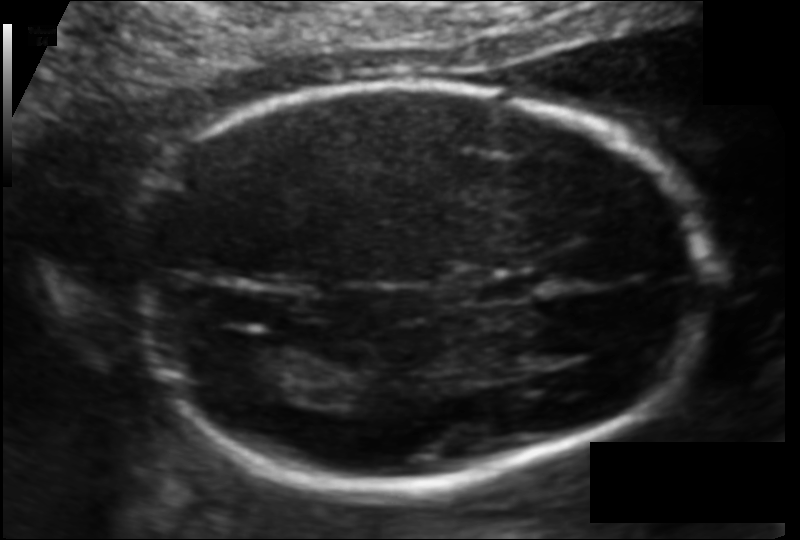
What is the fetal head circumference? Image width is 87.4 mm.

172.3 mm